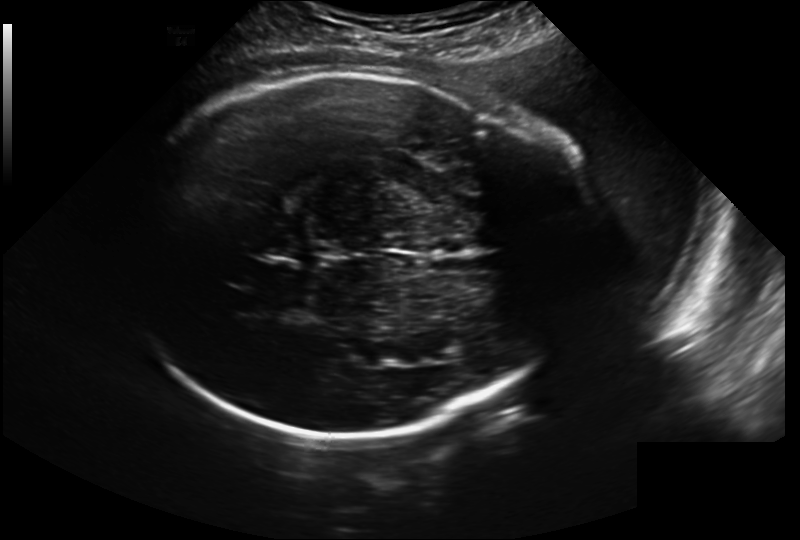
In this fetal head ultrasound, give bounding boxes for the head outline, cavum septum pellucidum (CSP), and lateral ventricle (LV), where visible. Image width: 192.7 mm.

Head: [129,73,554,438]